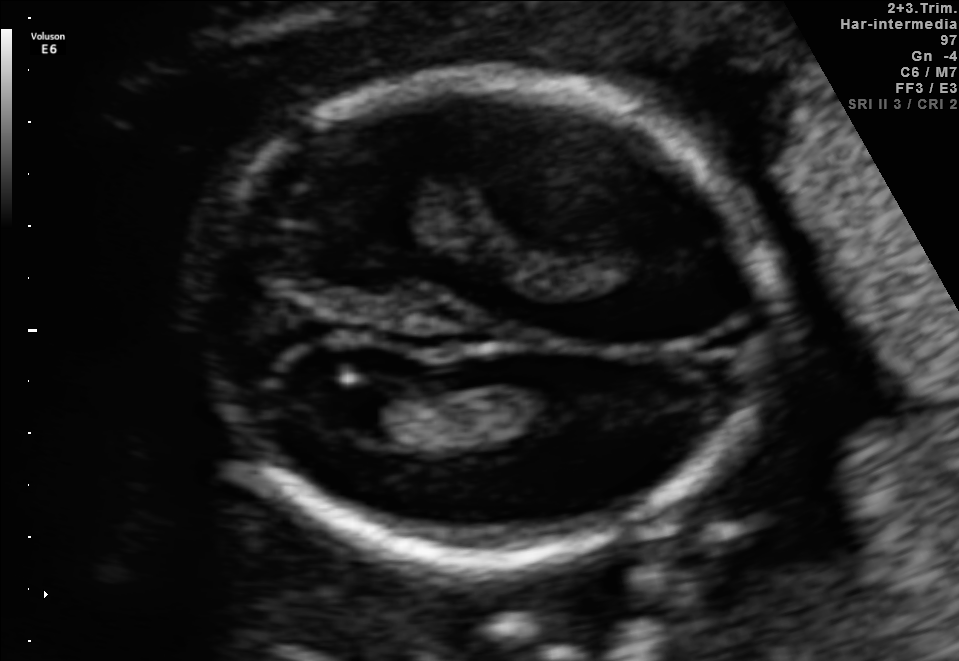
Fetal brain, trans-ventricular plane. Give [x1,y1,x2,y2] bounding boxes for each visible structure among: fetal head, CSP, LV.

Head: [176,66,793,575]
Lateral ventricle: [303,377,401,442]